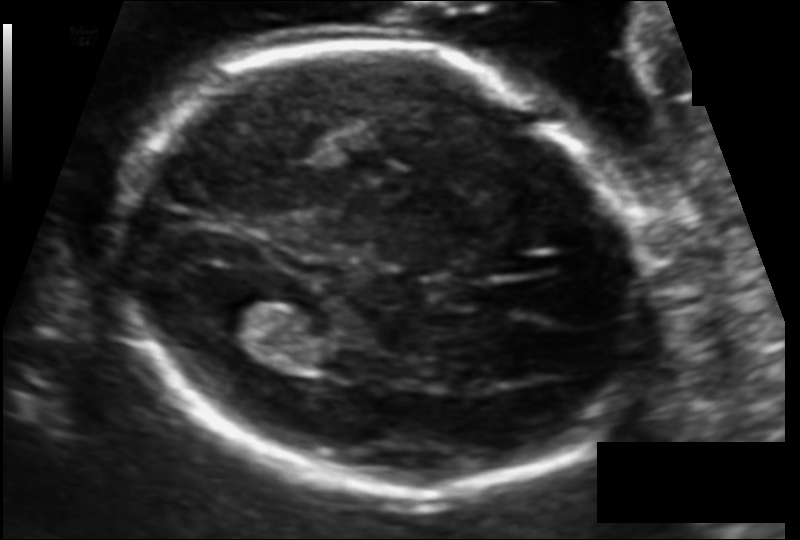
What is the fetal head circumference? Image width is 92.8 mm.

184.3 mm